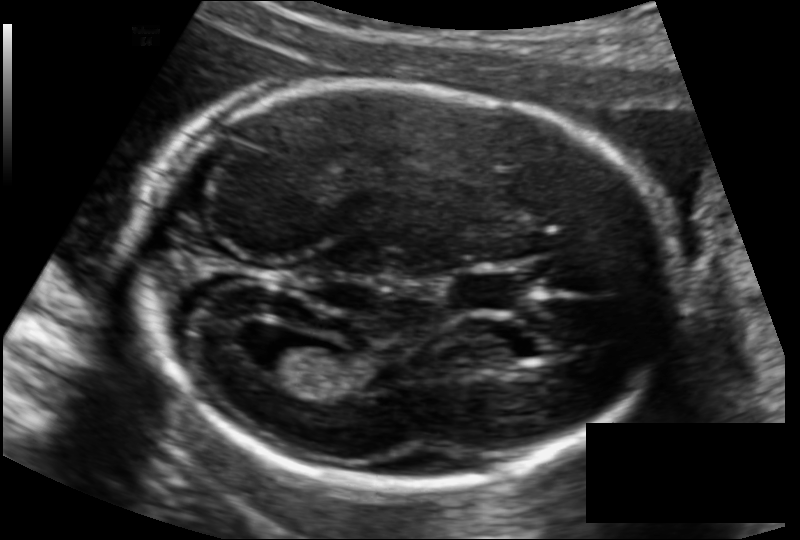
Fetal head ultrasound. Image width: 97.7 mm. Give [x1,y1,x2,y2] bounding boxes for each visible structure among: fetal head, CSP, LV.

Head: [138,87,669,484]
CSP: [453,273,520,311]
Lateral ventricle: [249,325,329,388]